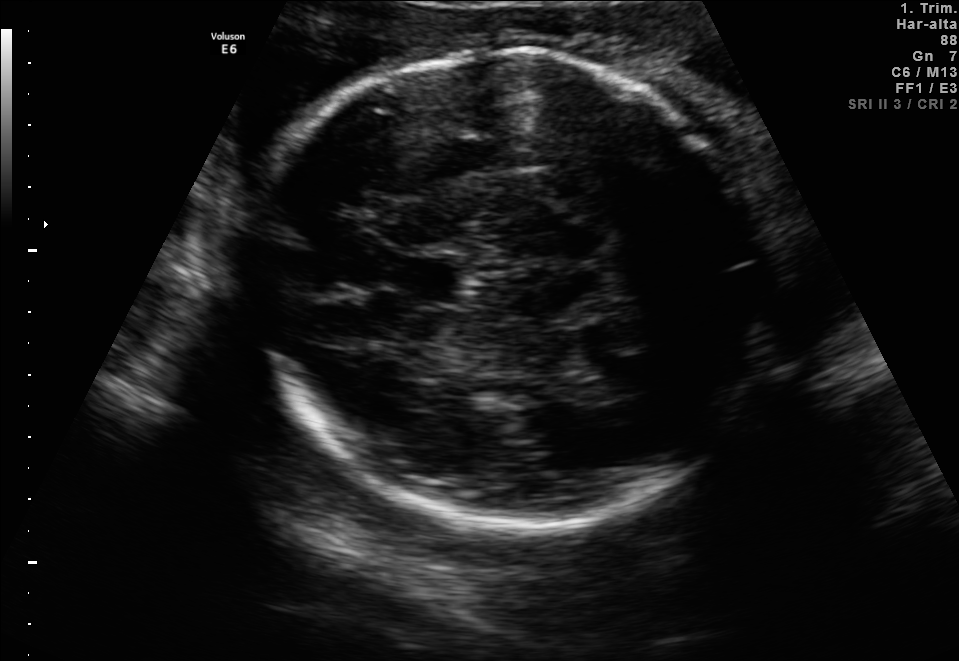
Fetal brain, trans-thalamic plane. Locate the fetal head and, if visible, the cavum septum pellucidum (CSP) and lateral ventricle (LV). Give bounding boxes as [x1,y1,x2,y2].

Head: [250,50,765,529]
CSP: [399,256,460,303]